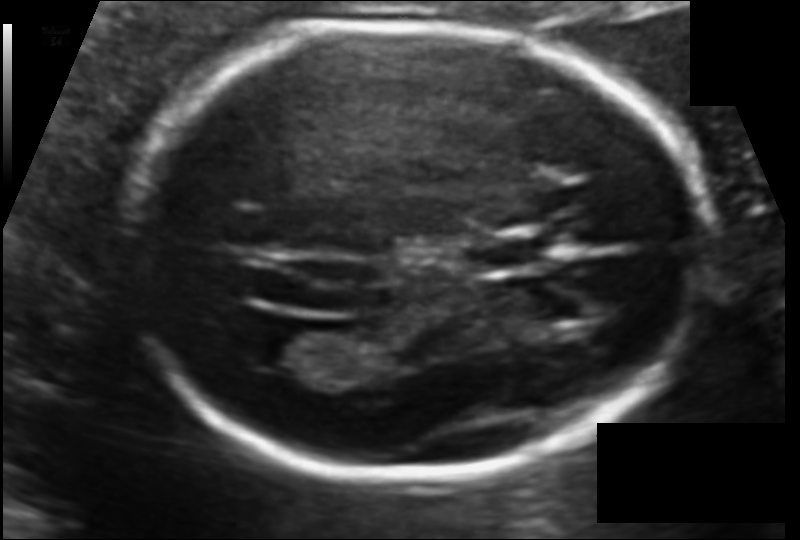
Estimate the fetal head circumference from this 2D ultrasound.

Head circumference: 180.2 mm (image width 85.6 mm).